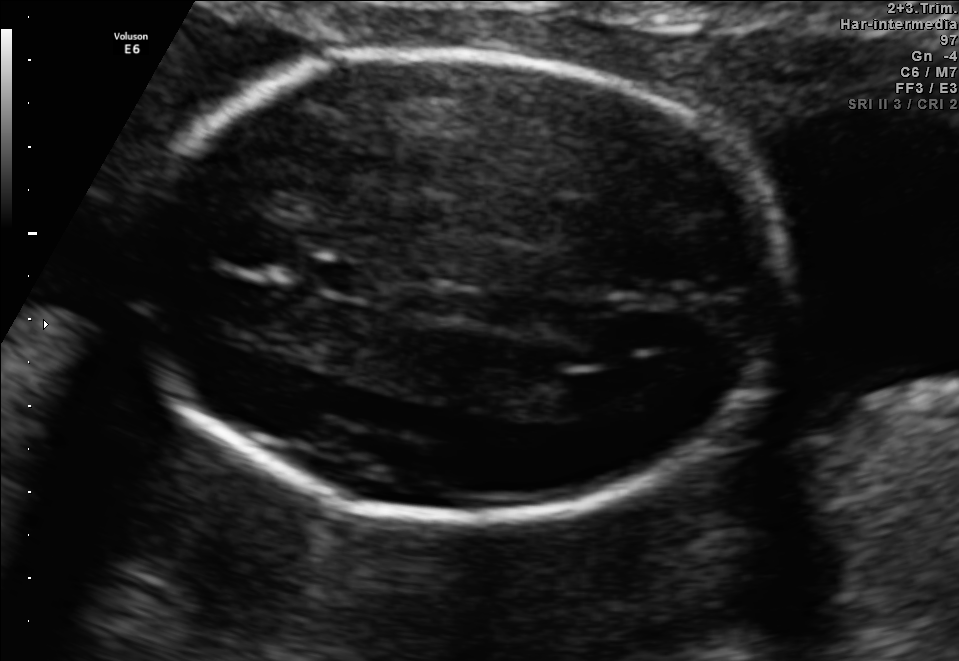
In this fetal brain, trans-ventricular plane, give bounding boxes for the head outline, cavum septum pellucidum (CSP), and lateral ventricle (LV), where visible.

Head: [118,46,805,531]